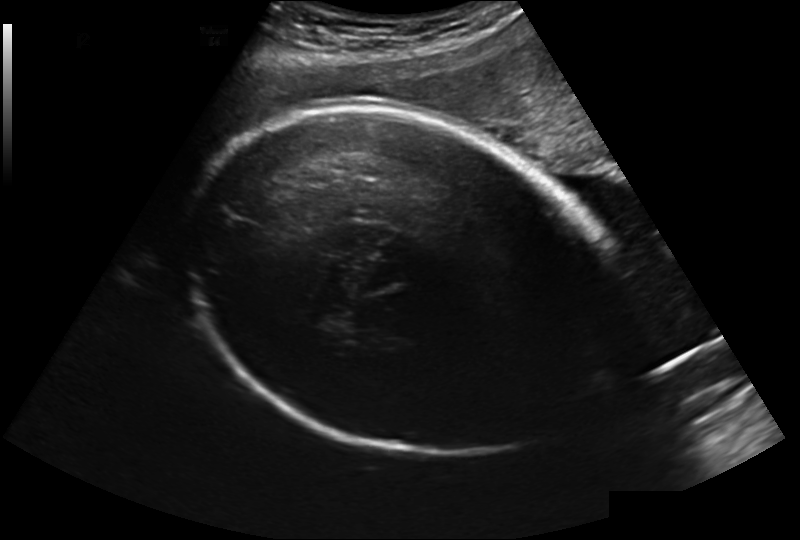
Estimate the fetal head circumference from this 2D ultrasound. Image width: 192.6 mm.

Head circumference: 303.3 mm.